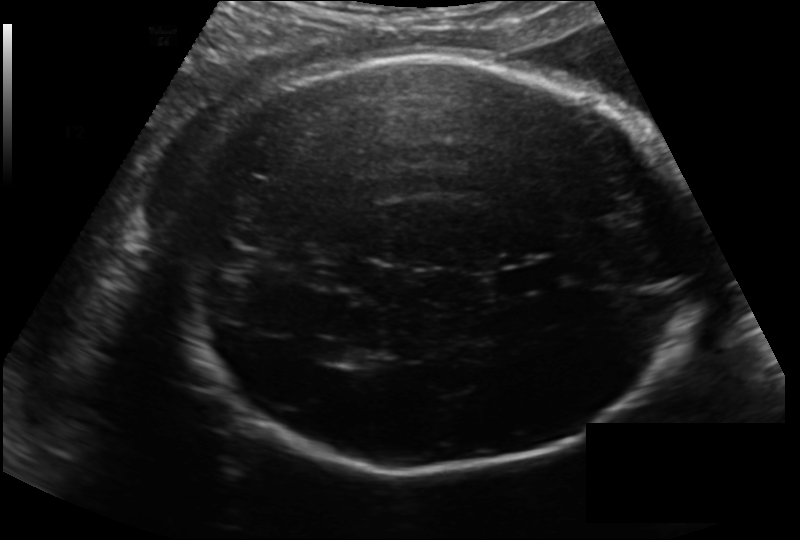
Fetal head ultrasound. Image width: 146.5 mm. Where is the cavum septum pellucidum?

CSP bounding box: [490,254,570,302]